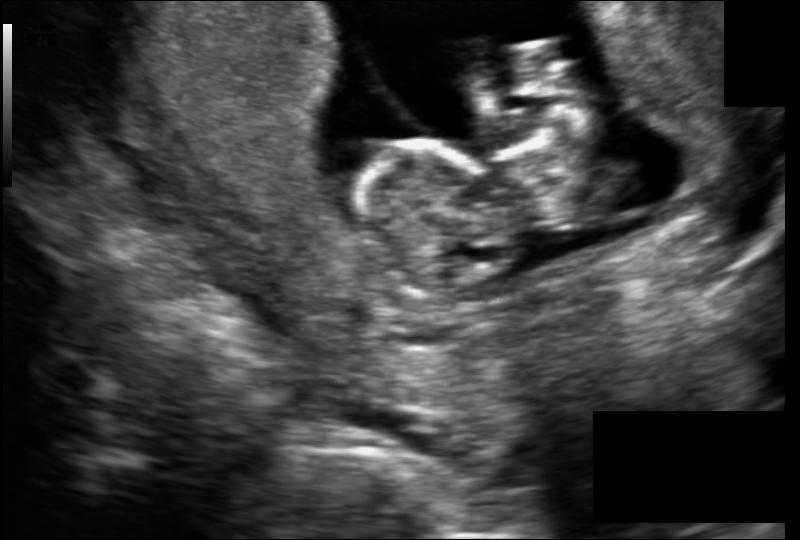
What is the fetal head circumference? Image width is 97.2 mm.

62.3 mm